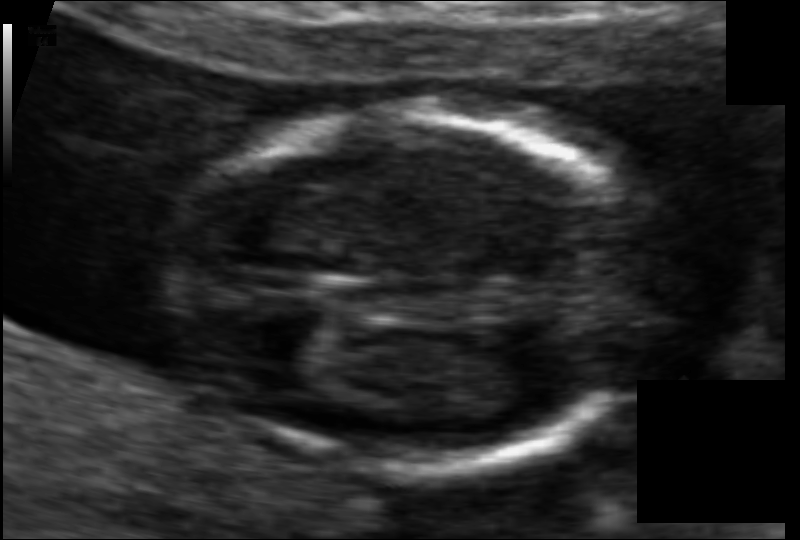
Measure the fetal head circumference shown in this ultrasound image. Image width: 51.8 mm.

Head circumference: 88.5 mm.